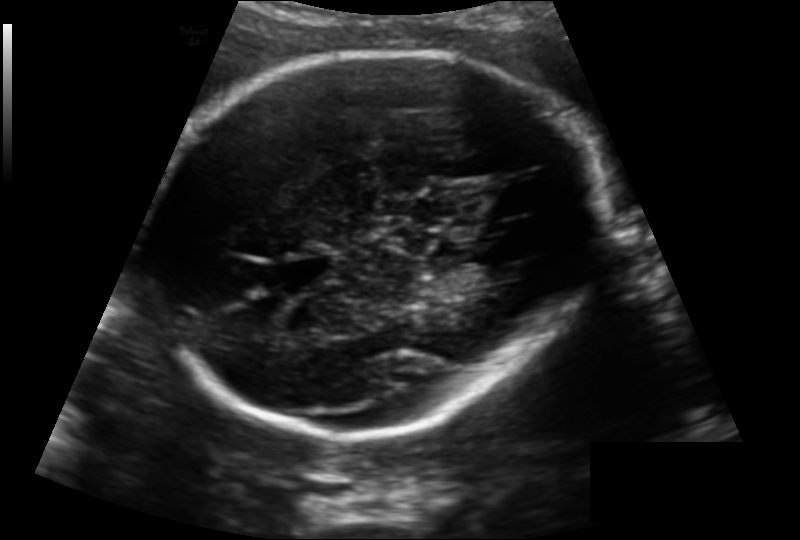
From this fetal ultrasound, estimate the head circumference (image width 130.3 mm).

Head circumference: 222.3 mm.